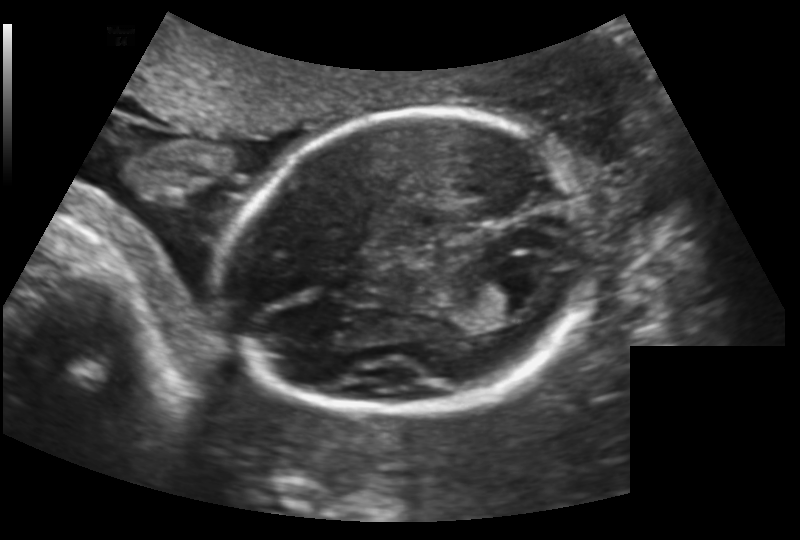
Estimate the fetal head circumference from this 2D ultrasound.

Head circumference: 172.7 mm (image width 127.5 mm).